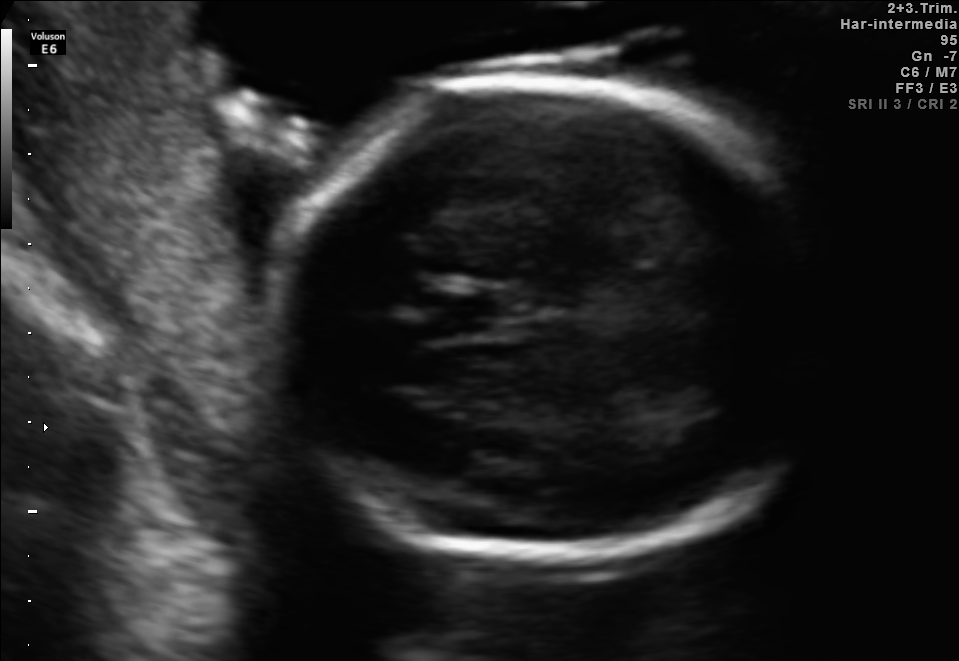
Fetal brain, trans-thalamic plane. Give [x1,y1,x2,y2] bounding boxes for each visible structure among: fetal head, CSP, LV.

Head: [275,73,822,556]
CSP: [427,290,503,337]